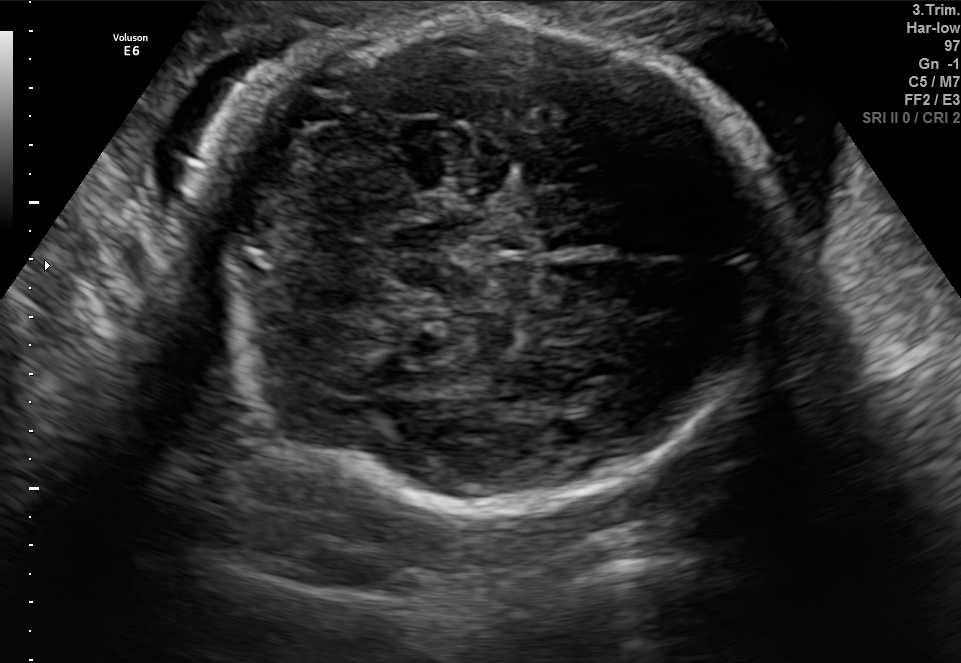
This is a 2D ultrasound frame. Does it show fetal abdomen, fetal brain, fetal femur, fetal thorax, maternal cervix, or other? If it's fetal brain and one of the three standard brain planes (trans-thalamic, trans-cerebellum, trans-ventricular), name which.

Fetal brain (trans-cerebellum plane)